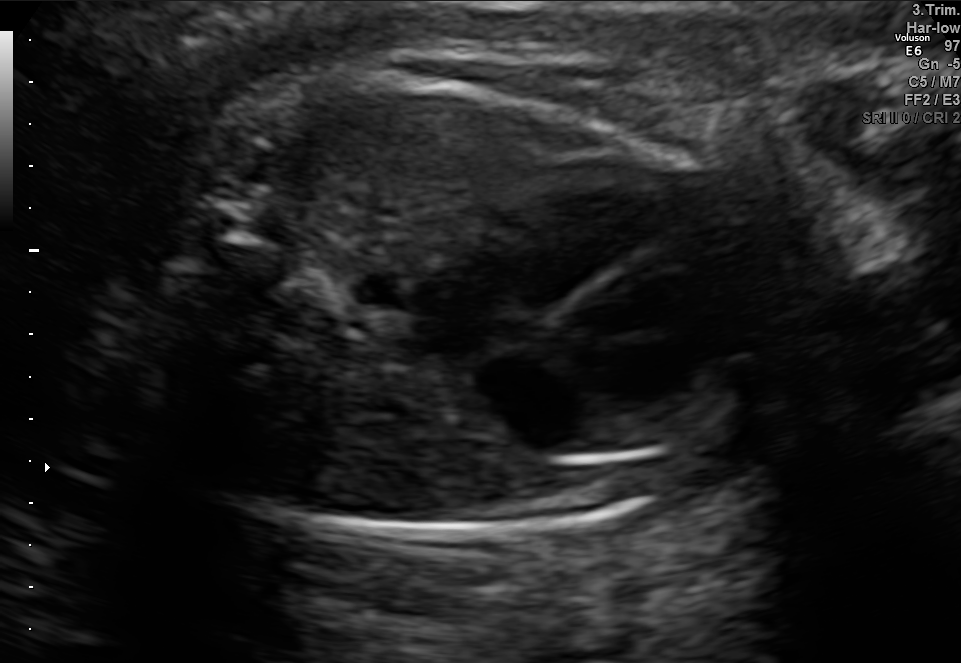
This is a 2D ultrasound frame. Does it show fetal abdomen, fetal brain, fetal femur, fetal thorax, maternal cervix, or other? If it's fetal brain and one of the three standard brain planes (trans-thalamic, trans-cerebellum, trans-ventricular), name which.

Fetal thorax